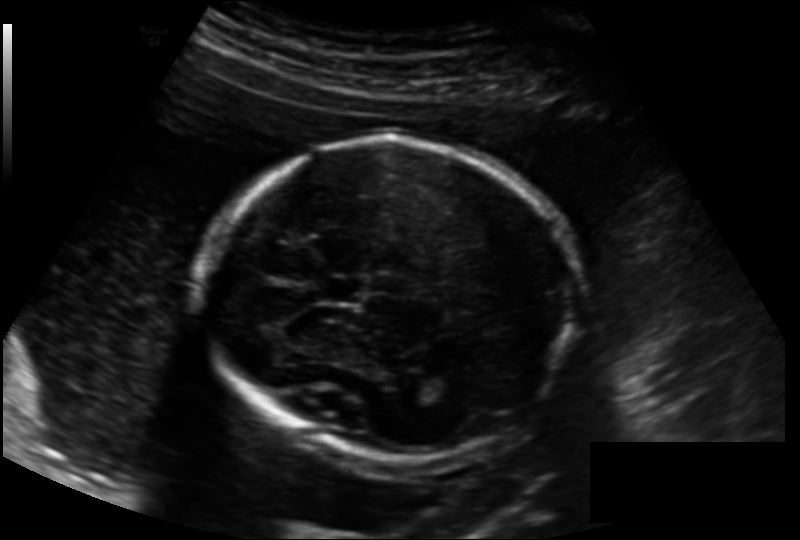
Fetal head ultrasound. Image width: 126.5 mm. Give [x1,y1,x2,y2] bounding boxes for each visible structure among: fetal head, CSP, LV.

Head: [198,141,574,459]
CSP: [319,279,363,301]